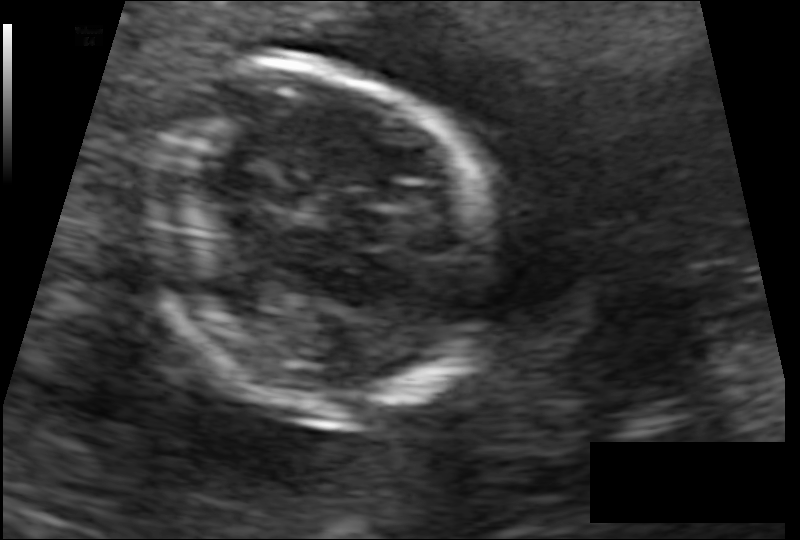
Fetal head ultrasound. Image width: 73.2 mm. Give [x1,y1,x2,y2] bounding boxes for each visible structure among: fetal head, CSP, LV.

Head: [135,59,486,413]